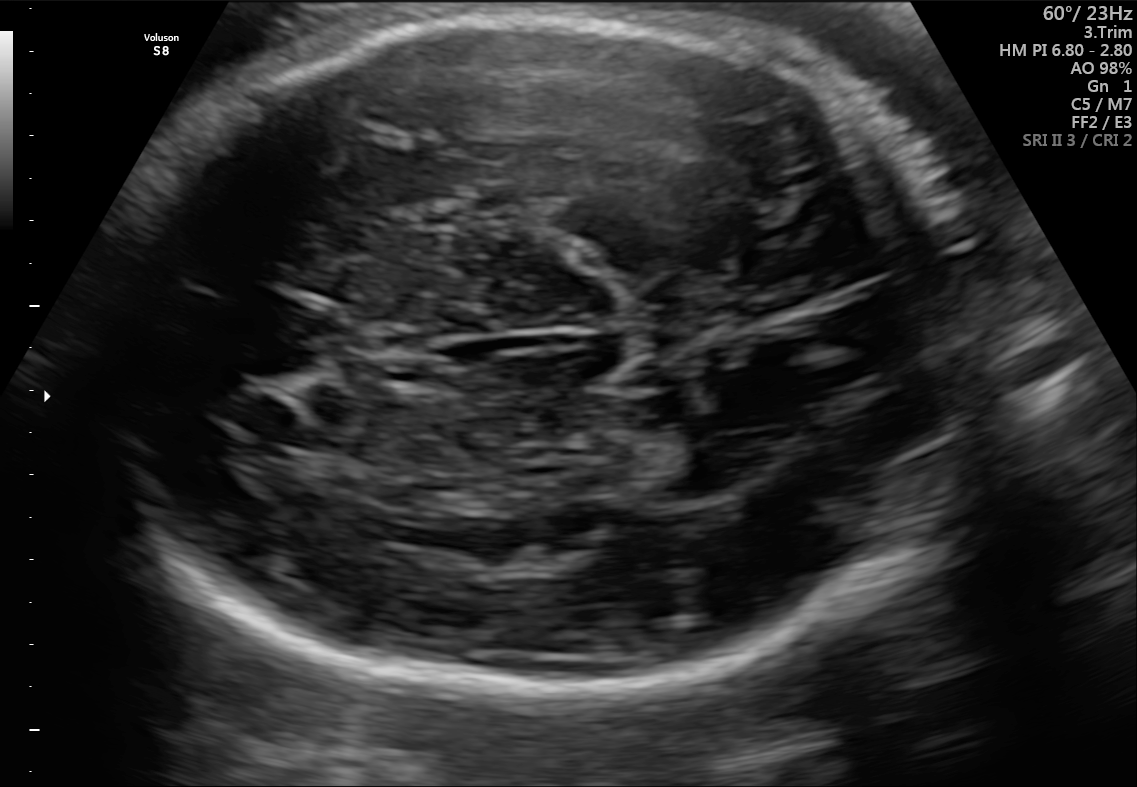
Fetal brain, trans-thalamic plane. Locate the fetal head.

Head: [75,12,1003,701]